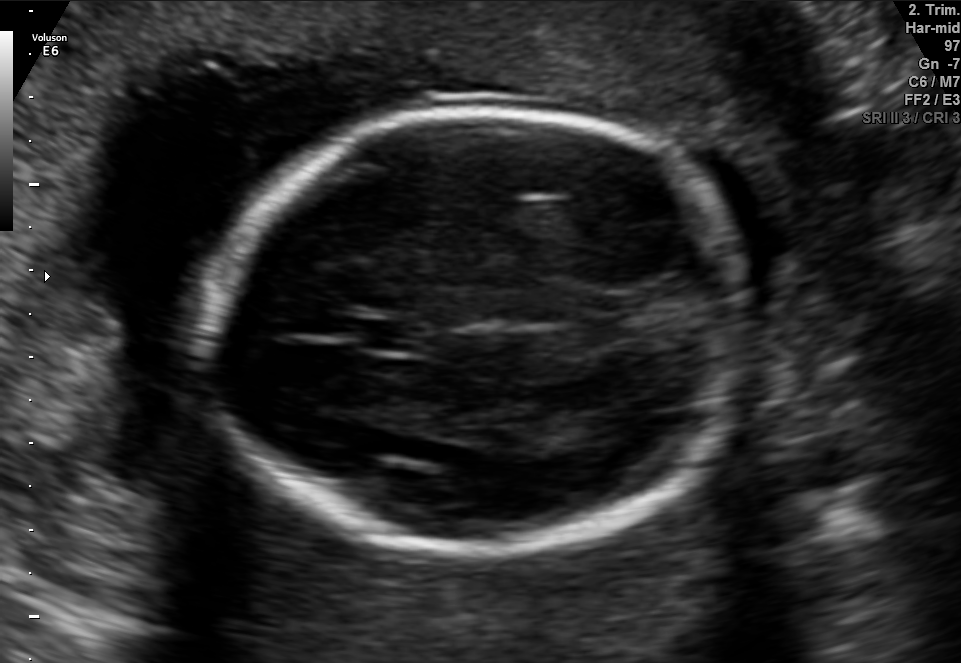
In this fetal brain, trans-thalamic plane, give the bounding box of the fetal head.

[208,107,751,558]